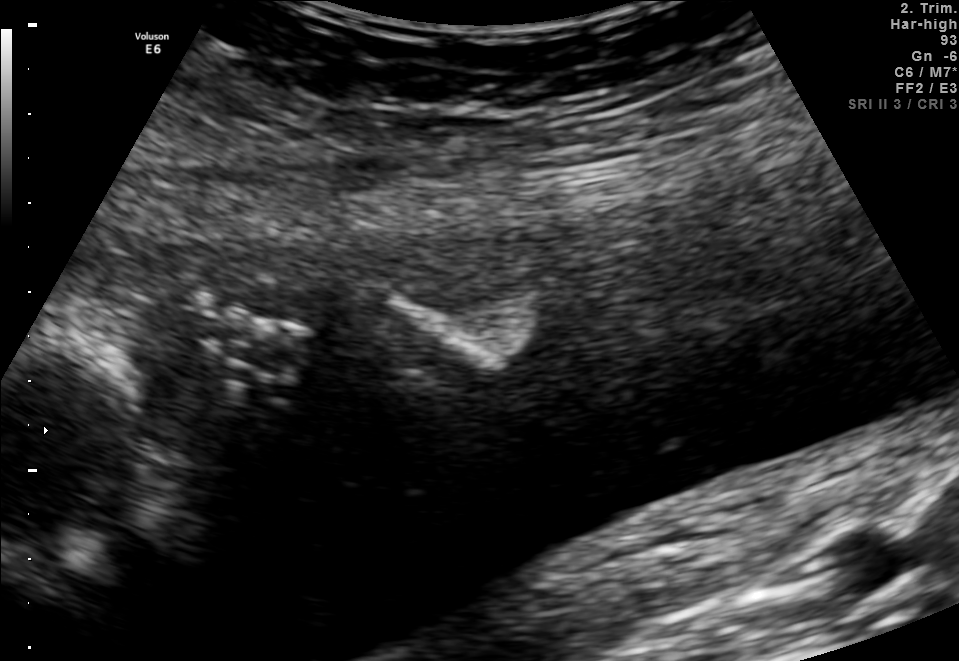
Which standard ultrasound plane is shown: fetal abdomen, fetal brain, fetal femur, fetal thorax, maternal cervix, or other? If it's fetal brain and one of the three standard brain planes (trans-thalamic, trans-cerebellum, trans-ventricular), name which.

Other